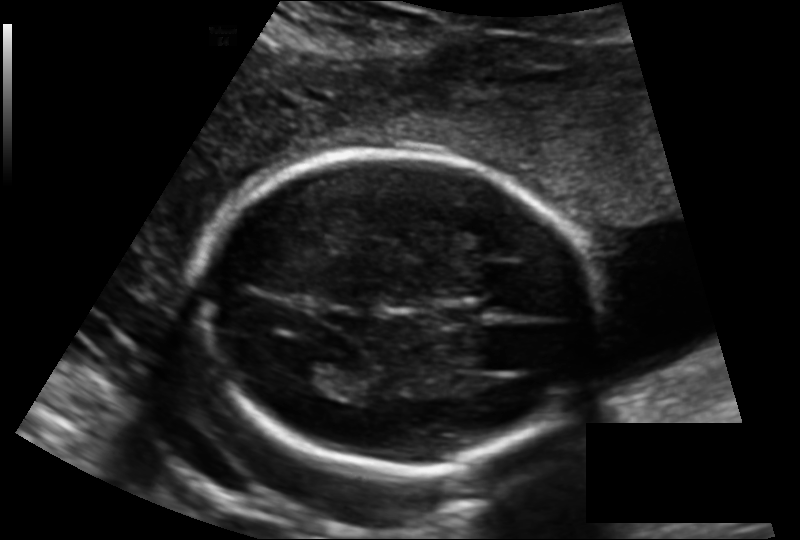
Estimate the fetal head circumference from this 2D ultrasound. Image width: 114.7 mm.

Head circumference: 169.0 mm.